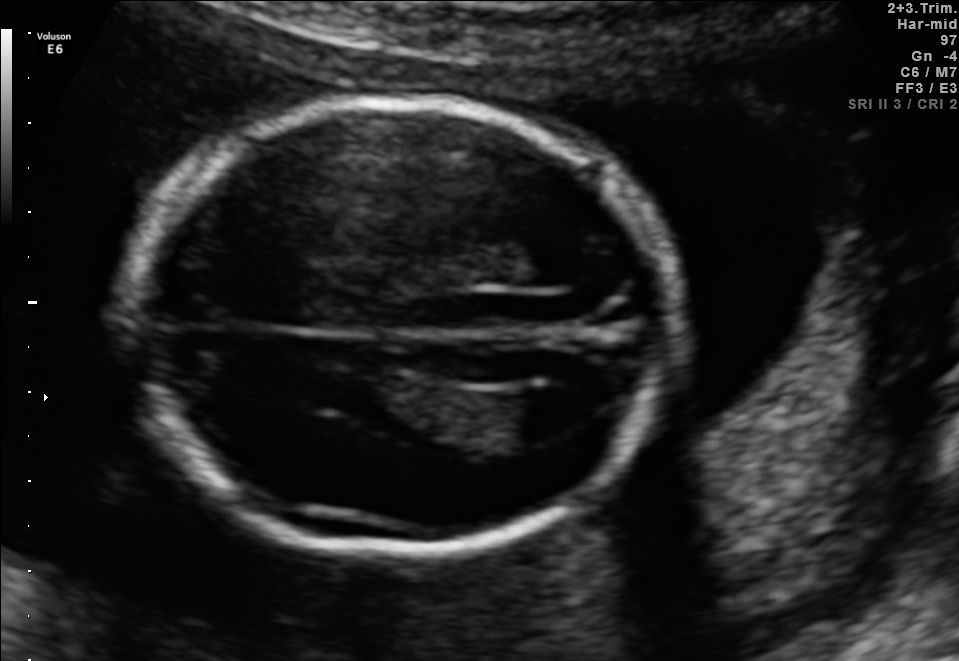
Fetal brain, trans-ventricular plane. Where is the lateral ventricle?

Lateral ventricle bounding box: [502,374,598,448]